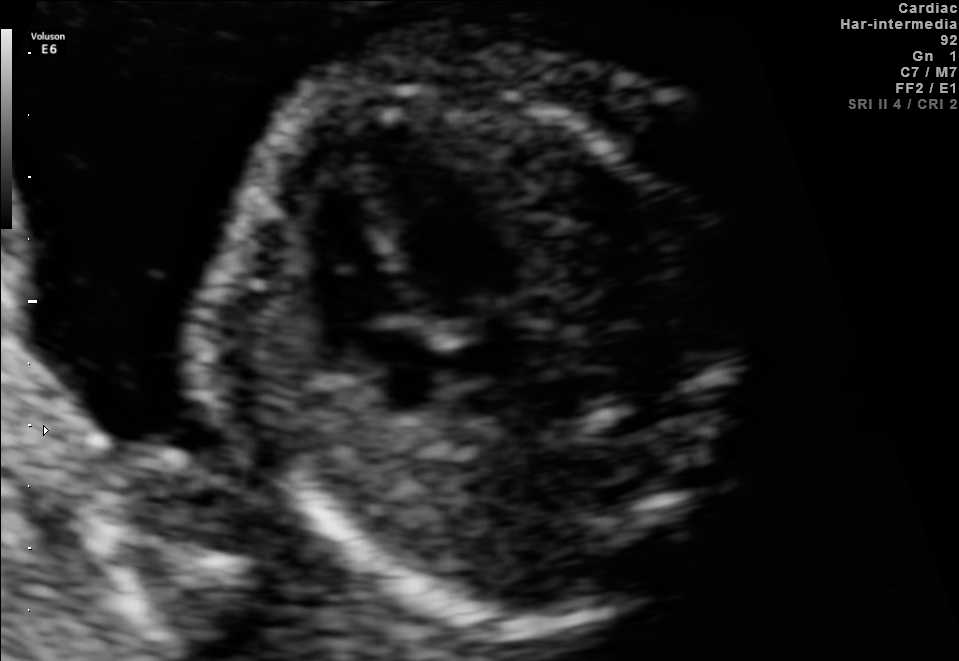
Which standard ultrasound plane is shown: fetal abdomen, fetal brain, fetal femur, fetal thorax, maternal cervix, or other? If it's fetal brain and one of the three standard brain planes (trans-thalamic, trans-cerebellum, trans-ventricular), name which.

Fetal thorax